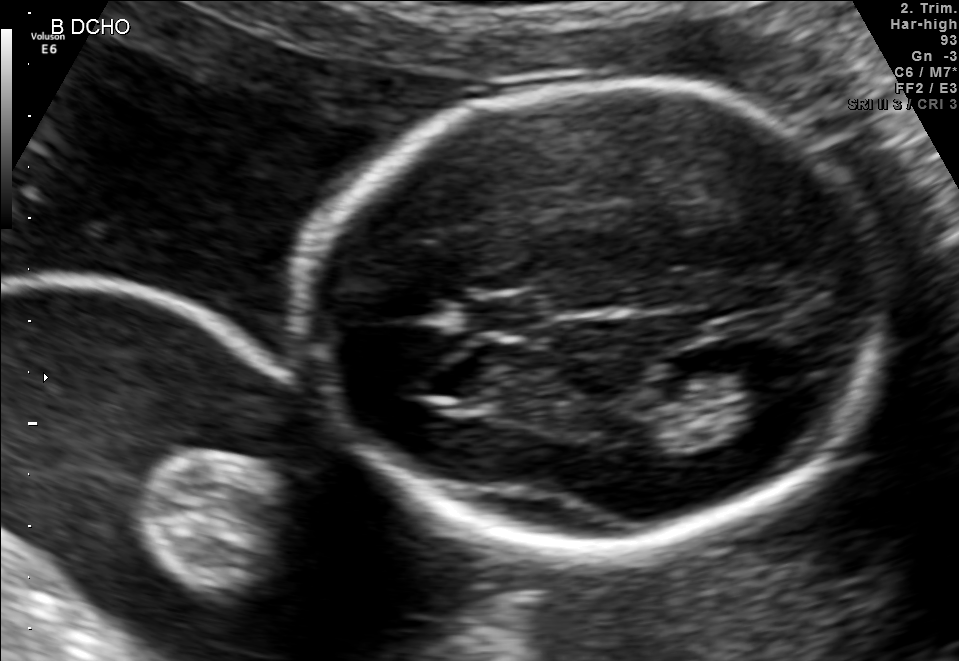
Fetal brain, trans-thalamic plane. Locate the fetal head.

Head: [297,80,892,555]